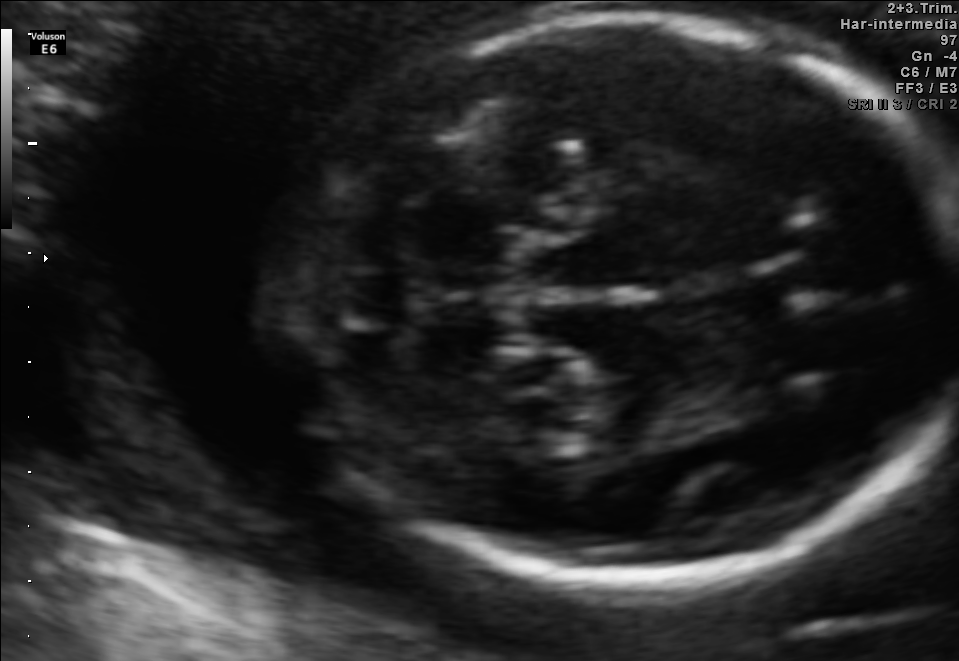
Which standard ultrasound plane is shown: fetal abdomen, fetal brain, fetal femur, fetal thorax, maternal cervix, or other? If it's fetal brain and one of the three standard brain planes (trans-thalamic, trans-cerebellum, trans-ventricular), name which.

Fetal brain (trans-cerebellum plane)